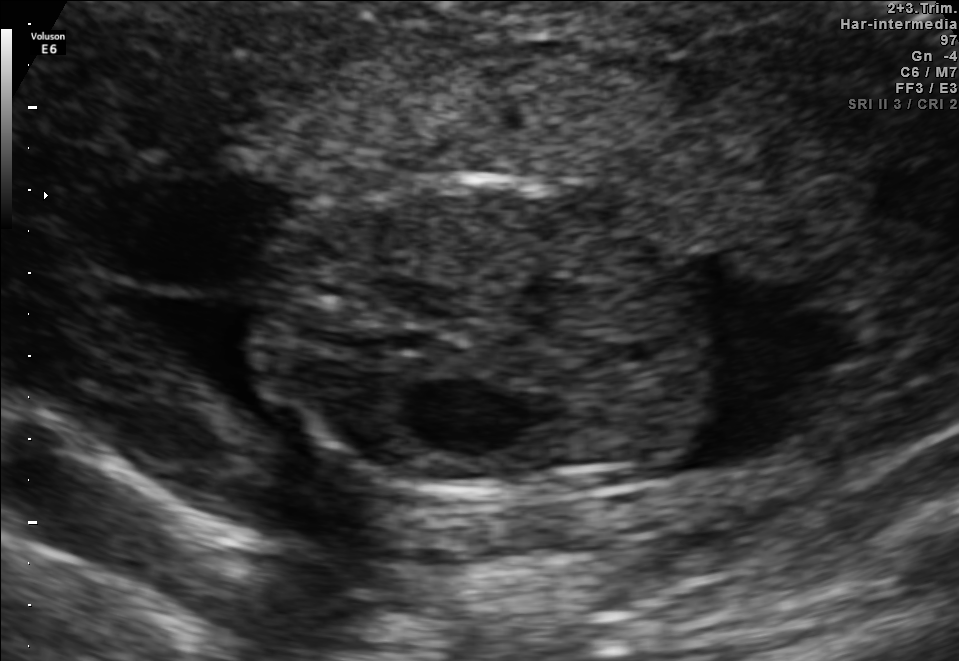
Classify this ultrasound image as one of these — fetal abdomen, fetal brain, fetal femur, fetal thorax, maternal cervix, or other. If it's fetal brain and one of the three standard brain planes (trans-thalamic, trans-cerebellum, trans-ventricular), name which.

Fetal abdomen